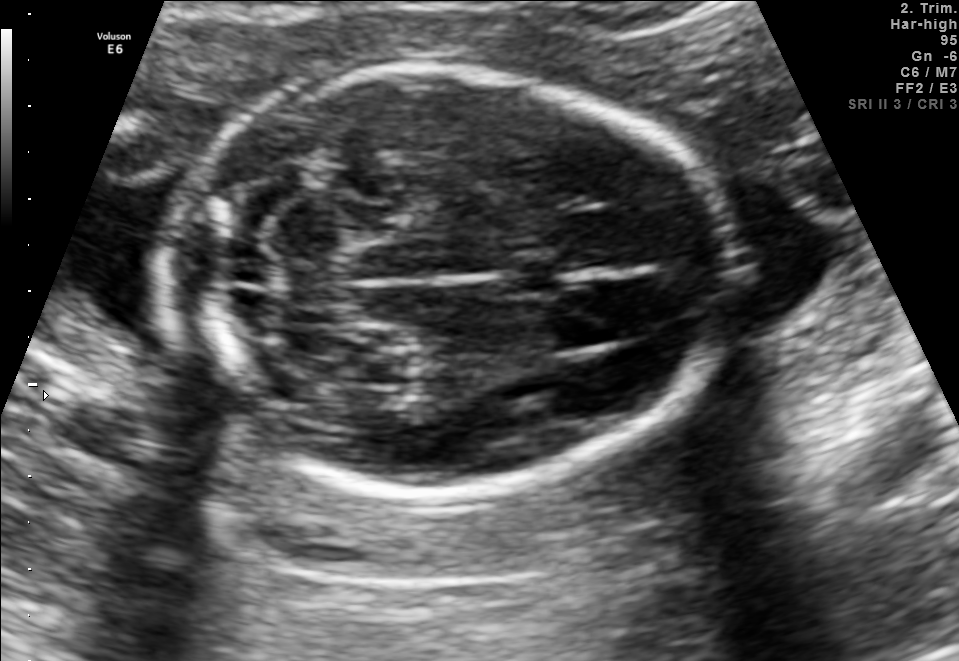
Fetal brain, trans-cerebellum plane. Locate the fetal head.

Head: [166,62,725,495]